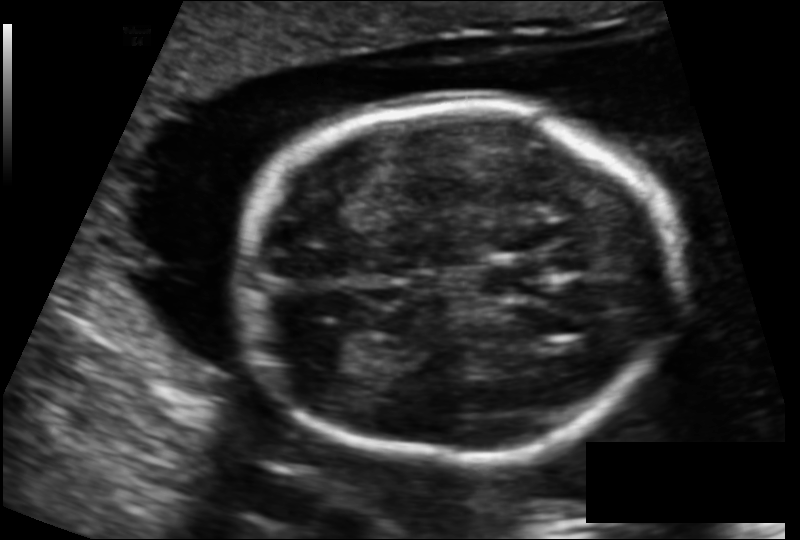
In this fetal head ultrasound, give the bounding box of the cavum septum pellucidum. Image width: 104.4 mm.

[485,264,548,297]